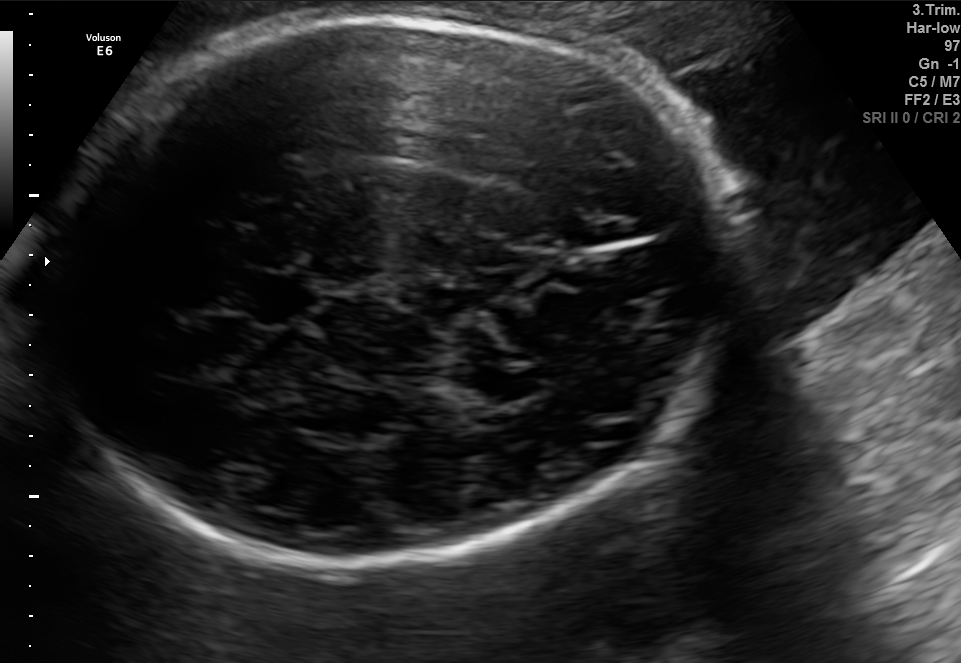
Fetal brain, trans-thalamic plane. Where is the cavum septum pellucidum?

CSP bounding box: [237,270,304,326]